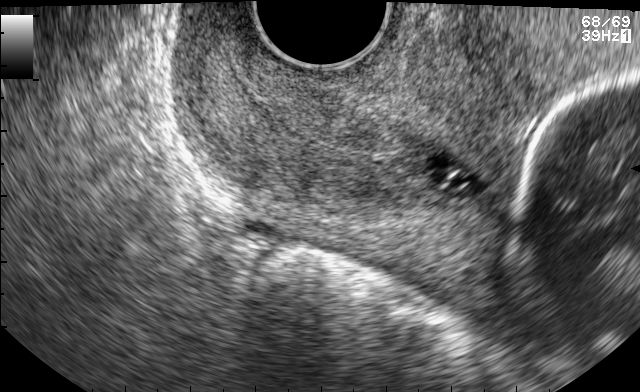
Which standard ultrasound plane is shown: fetal abdomen, fetal brain, fetal femur, fetal thorax, maternal cervix, or other? If it's fetal brain and one of the three standard brain planes (trans-thalamic, trans-cerebellum, trans-ventricular), name which.

Maternal cervix